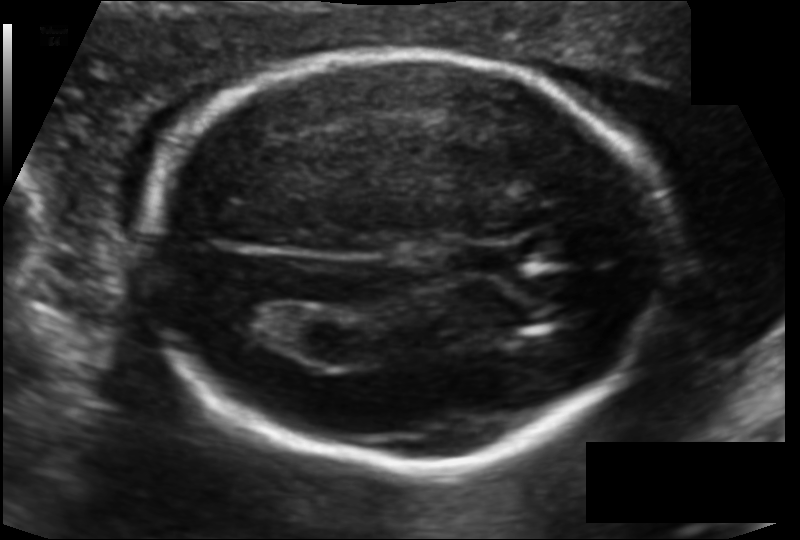
In this fetal head ultrasound, give the bounding box of the cavum septum pellucidum. Image width: 91.7 mm.

[458,239,519,279]